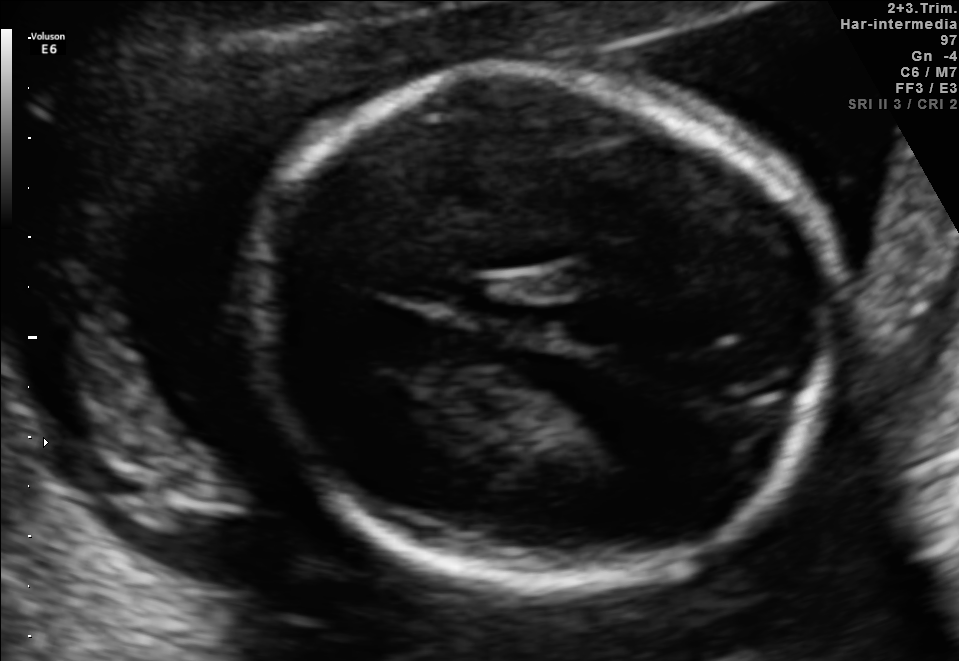
In this fetal brain, trans-thalamic plane, give the bounding box of the fetal head.

[250,61,831,582]